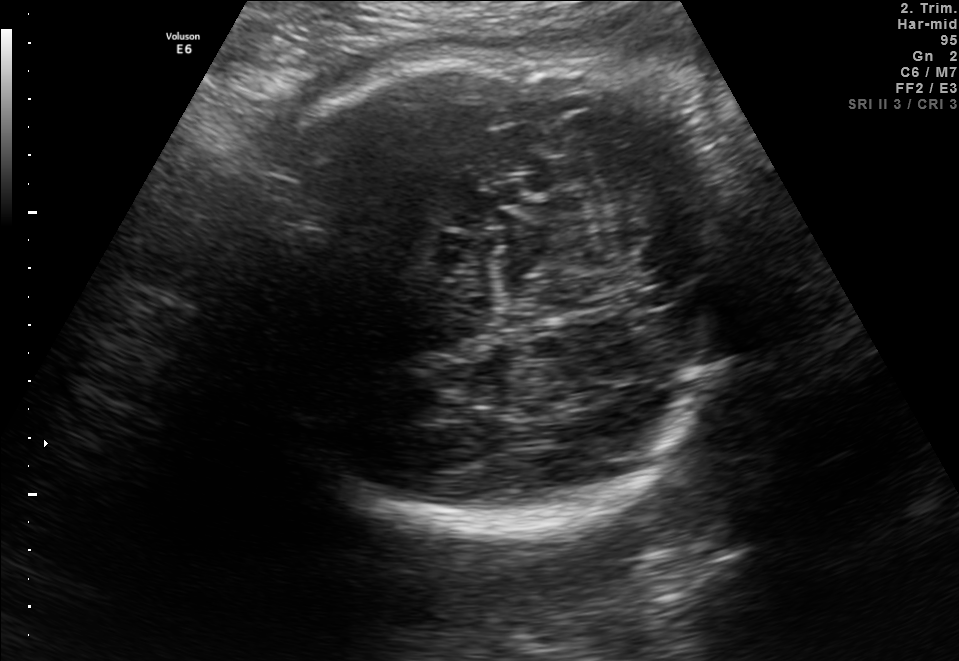
Classify this ultrasound image as one of these — fetal abdomen, fetal brain, fetal femur, fetal thorax, maternal cervix, or other. If it's fetal brain and one of the three standard brain planes (trans-thalamic, trans-cerebellum, trans-ventricular), name which.

Fetal brain